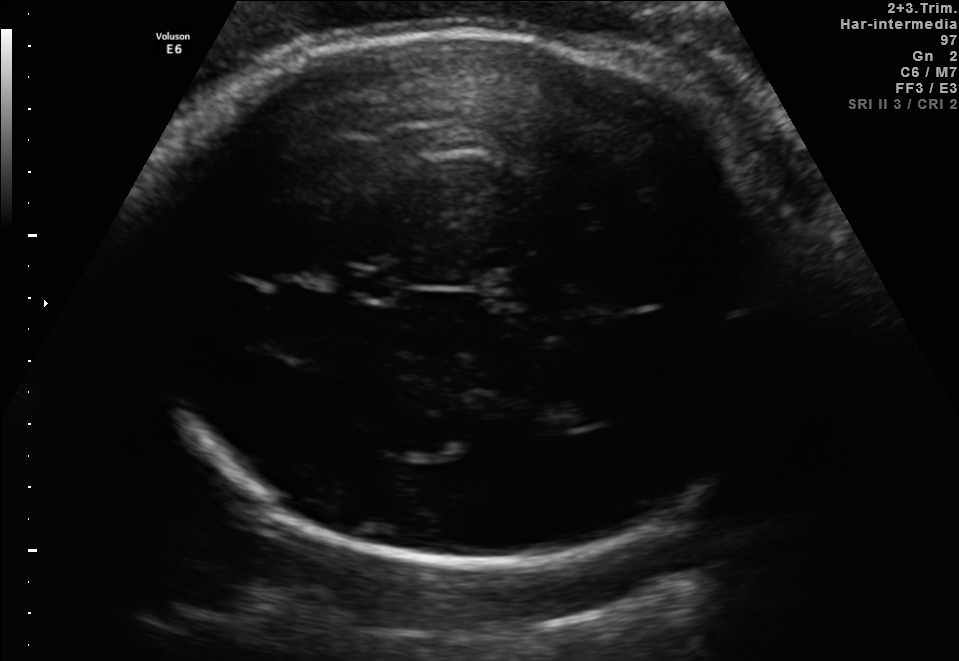
In this fetal brain, trans-thalamic plane, give the bounding box of the lateral ventricle.

[552,385,621,431]